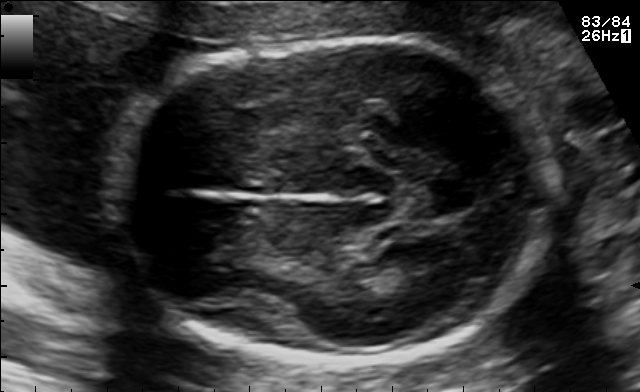
Fetal brain, trans-thalamic plane. Where is the fetal head?

Head bounding box: [113,39,559,361]